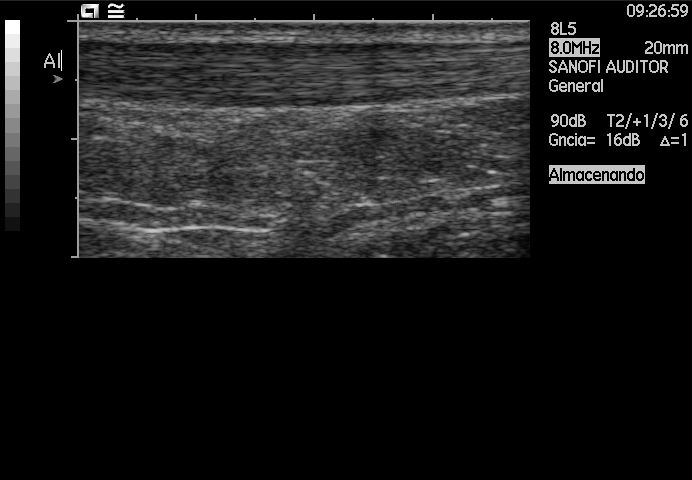
Classify this ultrasound image as one of these — fetal abdomen, fetal brain, fetal femur, fetal thorax, maternal cervix, or other. If it's fetal brain and one of the three standard brain planes (trans-thalamic, trans-cerebellum, trans-ventricular), name which.

Other